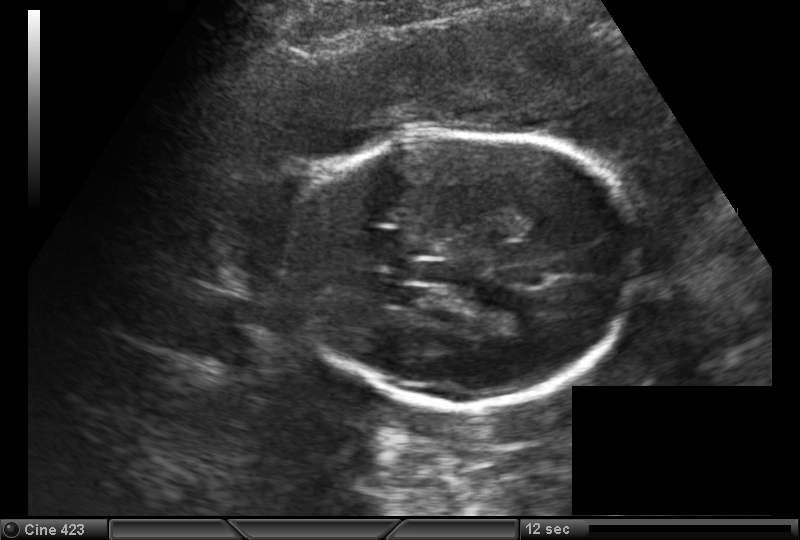
Estimate the fetal head circumference from this 2D ultrasound. Image width: 138.2 mm.

Head circumference: 177.0 mm.